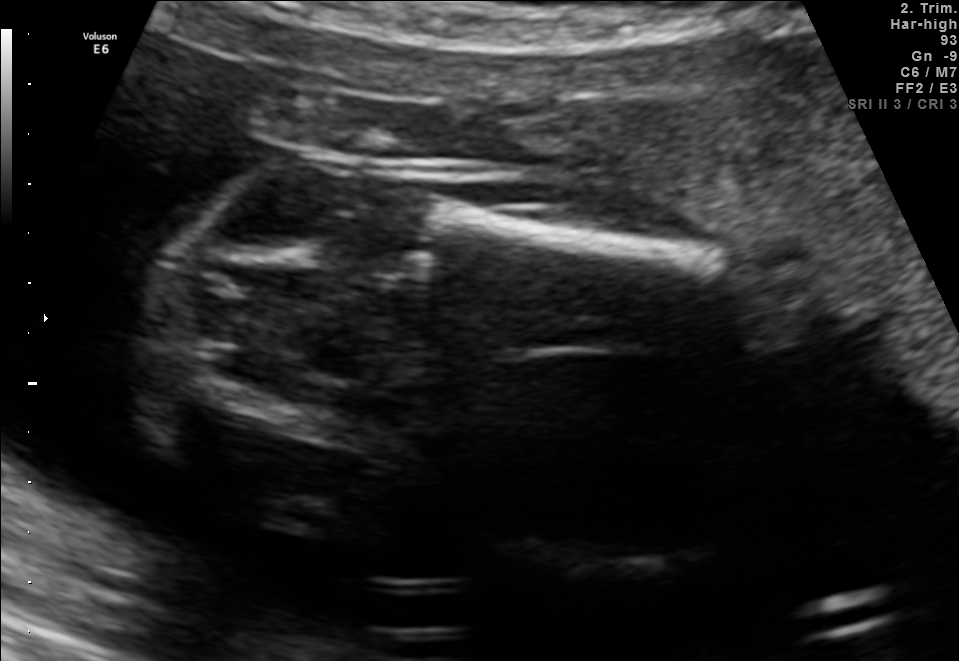
Which standard ultrasound plane is shown: fetal abdomen, fetal brain, fetal femur, fetal thorax, maternal cervix, or other? If it's fetal brain and one of the three standard brain planes (trans-thalamic, trans-cerebellum, trans-ventricular), name which.

Fetal femur